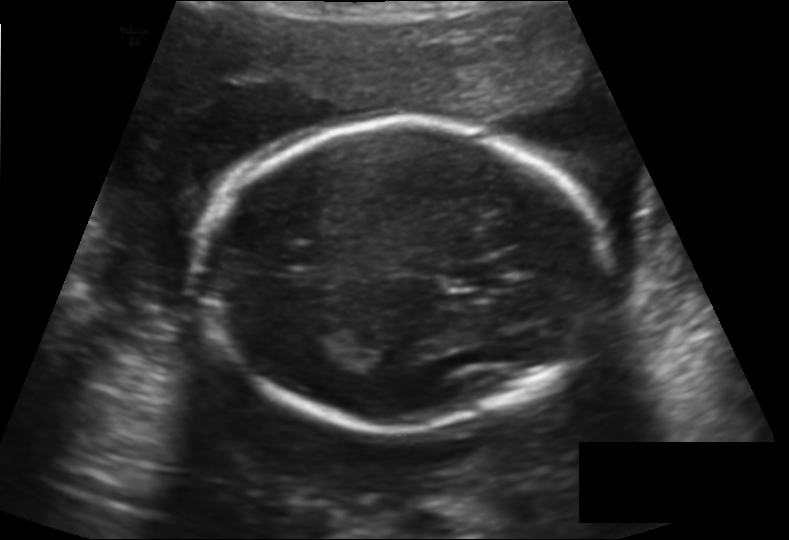
Fetal head ultrasound. Image width: 124.3 mm. Locate the cavum septum pellucidum.

CSP: [443,255,508,292]